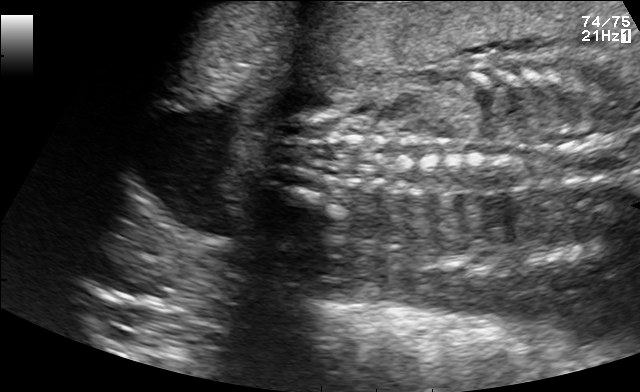
Which standard ultrasound plane is shown: fetal abdomen, fetal brain, fetal femur, fetal thorax, maternal cervix, or other? If it's fetal brain and one of the three standard brain planes (trans-thalamic, trans-cerebellum, trans-ventricular), name which.

Other